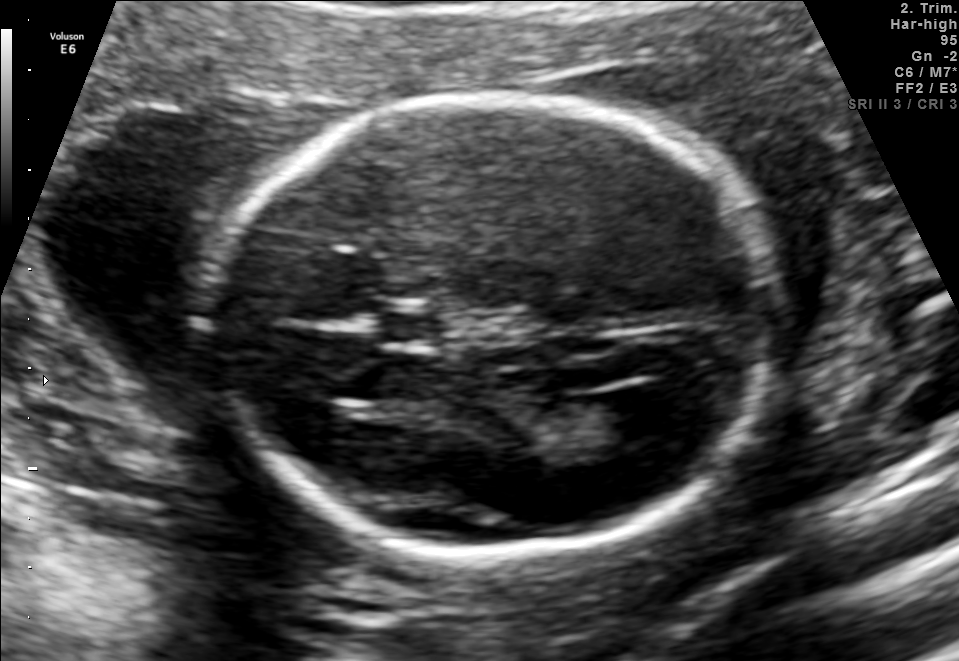
Fetal brain, trans-ventricular plane. Locate the fetal head and, if visible, the cavum septum pellucidum (CSP) and lateral ventricle (LV). Give bounding boxes as [x1,y1,x2,y2].

Head: [194,87,797,562]
CSP: [370,308,460,347]
Lateral ventricle: [585,371,690,453]